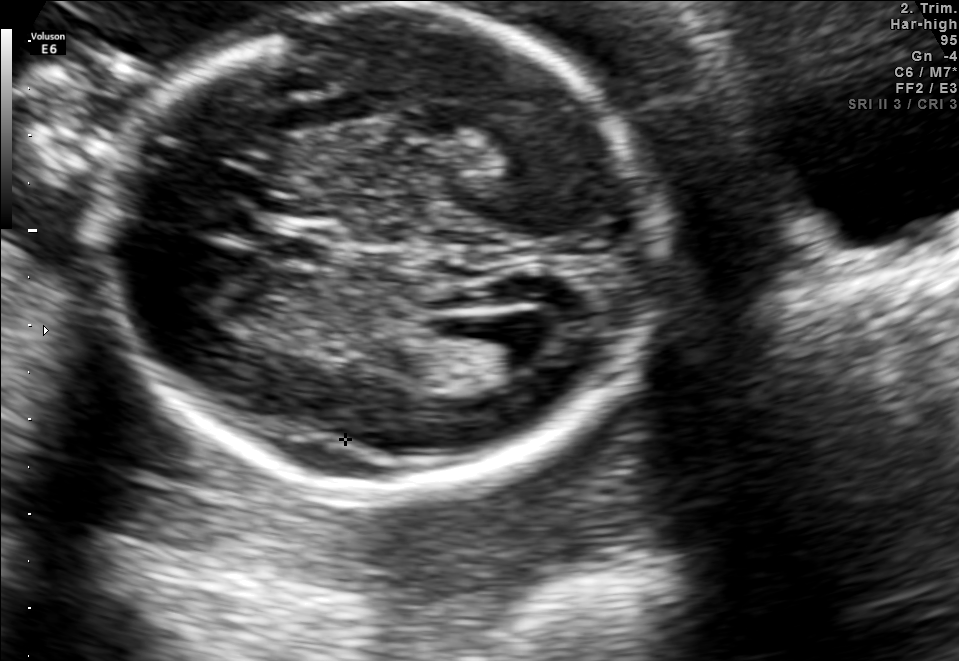
Identify the standard plane in this ultrasound image: fetal abdomen, fetal brain, fetal femur, fetal thorax, maternal cervix, or other. If it's fetal brain and one of the three standard brain planes (trans-thalamic, trans-cerebellum, trans-ventricular), name which.

Fetal brain (trans-ventricular plane)